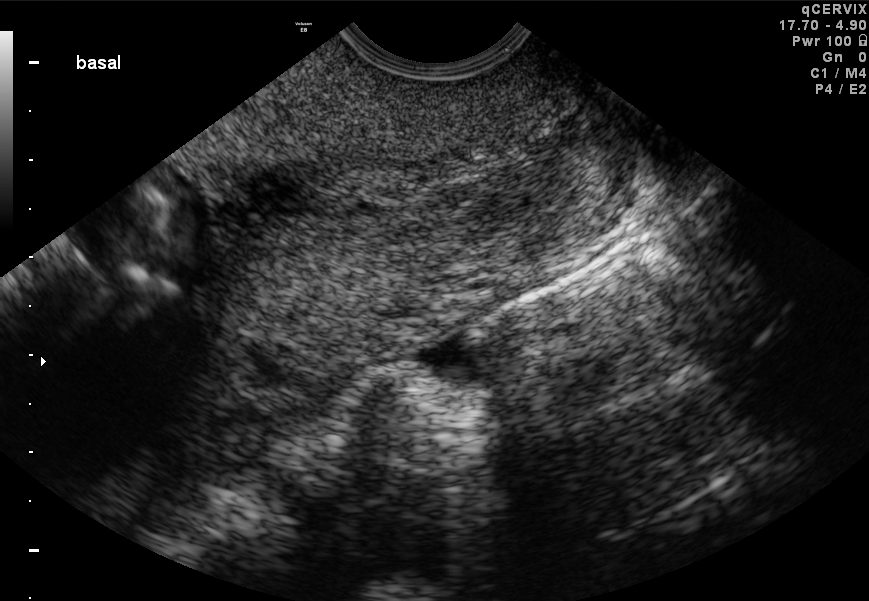
Which standard ultrasound plane is shown: fetal abdomen, fetal brain, fetal femur, fetal thorax, maternal cervix, or other? If it's fetal brain and one of the three standard brain planes (trans-thalamic, trans-cerebellum, trans-ventricular), name which.

Maternal cervix